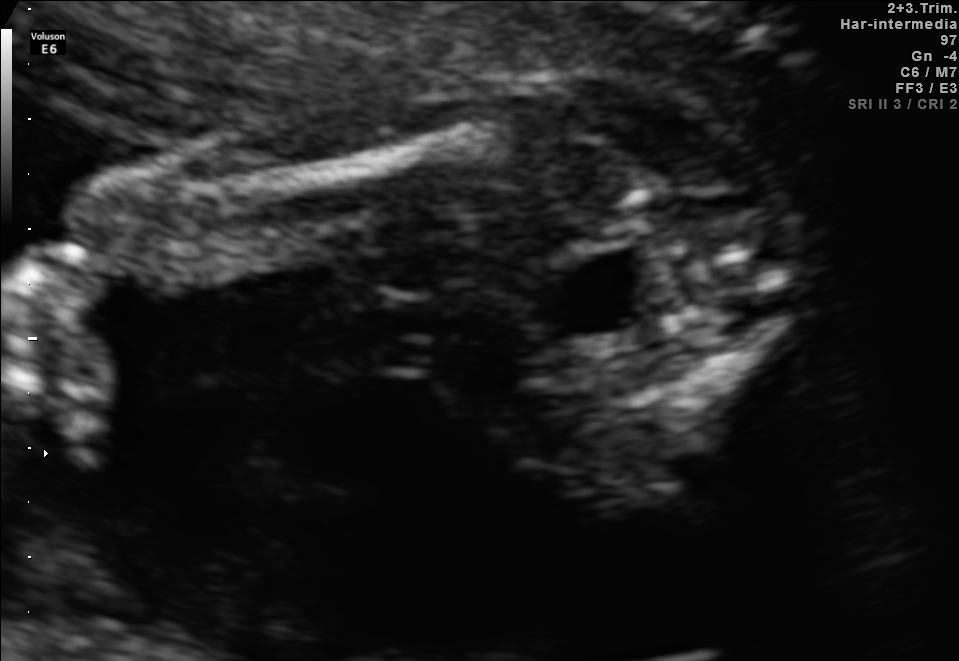
This is a 2D ultrasound frame. Does it show fetal abdomen, fetal brain, fetal femur, fetal thorax, maternal cervix, or other? If it's fetal brain and one of the three standard brain planes (trans-thalamic, trans-cerebellum, trans-ventricular), name which.

Fetal femur